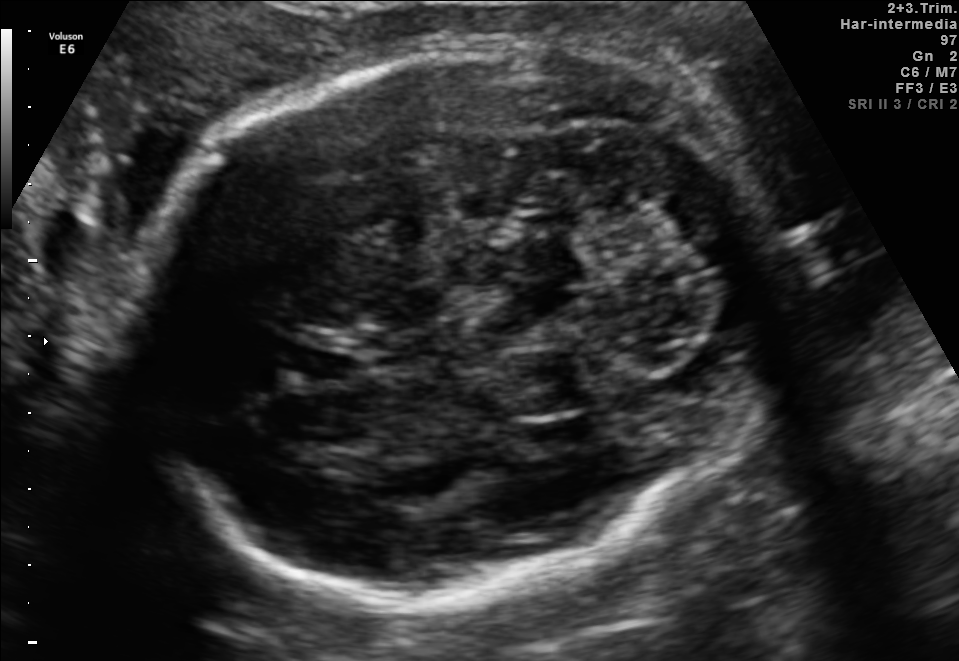
In this fetal brain, trans-cerebellum plane, give the bounding box of the cavum septum pellucidum.

[285,337,367,389]